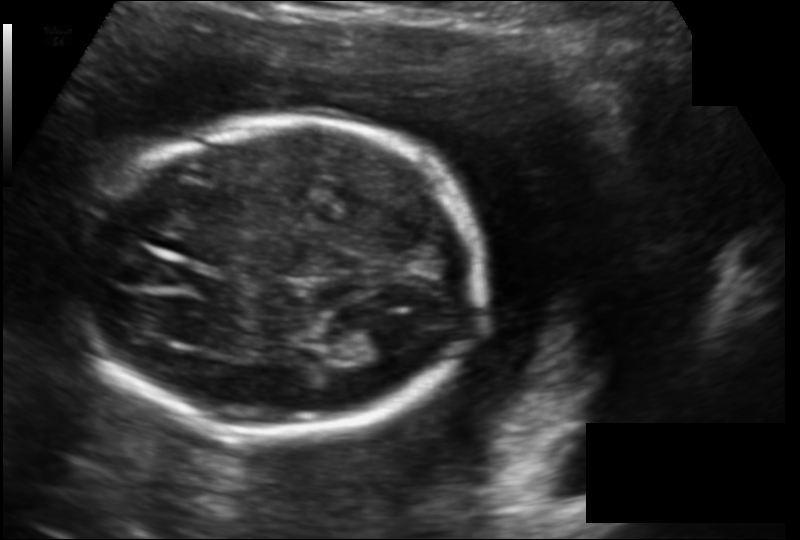
Fetal head ultrasound. Image width: 113.3 mm. Where is the lateral ventricle?

Lateral ventricle bounding box: [350,315,418,367]